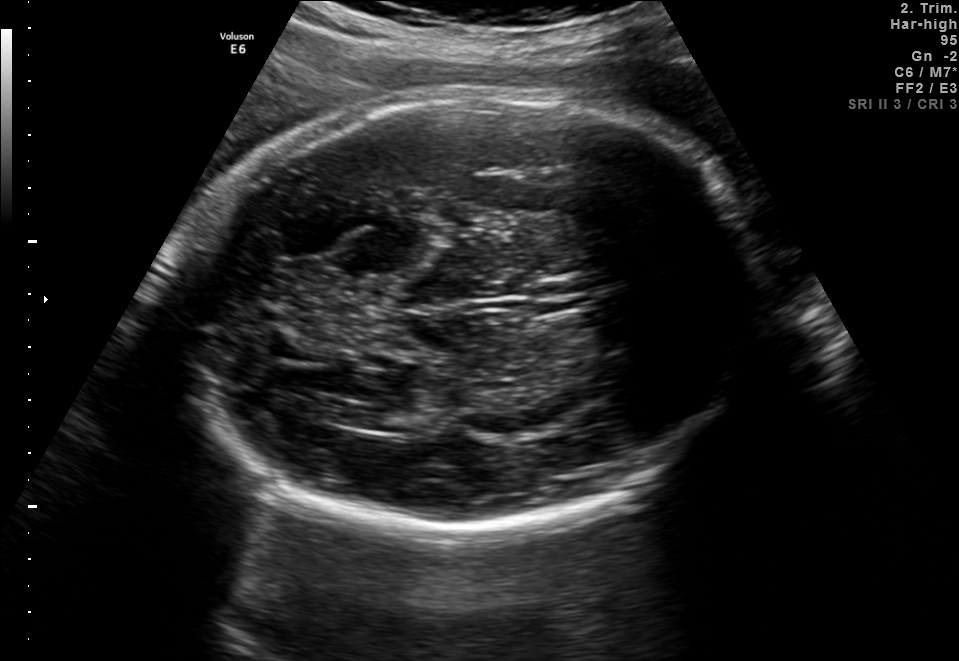
Fetal brain, trans-ventricular plane. Locate the cavum septum pellucidum.

CSP: [524,272,603,318]